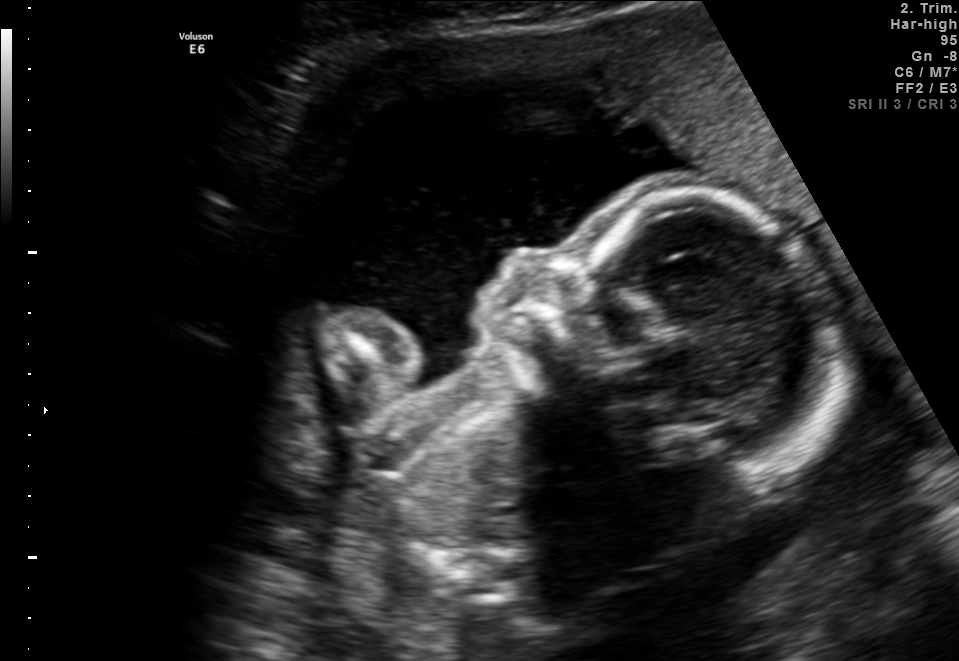
This is a 2D ultrasound frame. Does it show fetal abdomen, fetal brain, fetal femur, fetal thorax, maternal cervix, or other? If it's fetal brain and one of the three standard brain planes (trans-thalamic, trans-cerebellum, trans-ventricular), name which.

Other